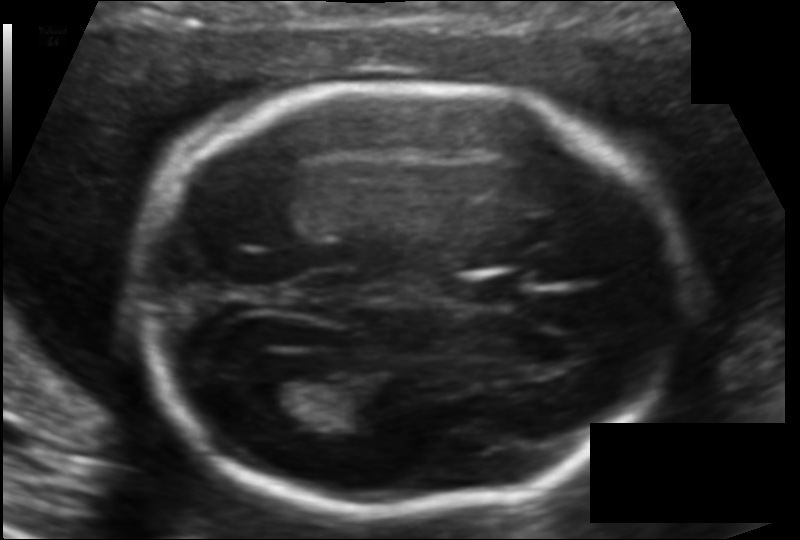
Fetal head ultrasound. Image width: 94.1 mm. Where is the fetal head?

Head bounding box: [135,82,675,509]